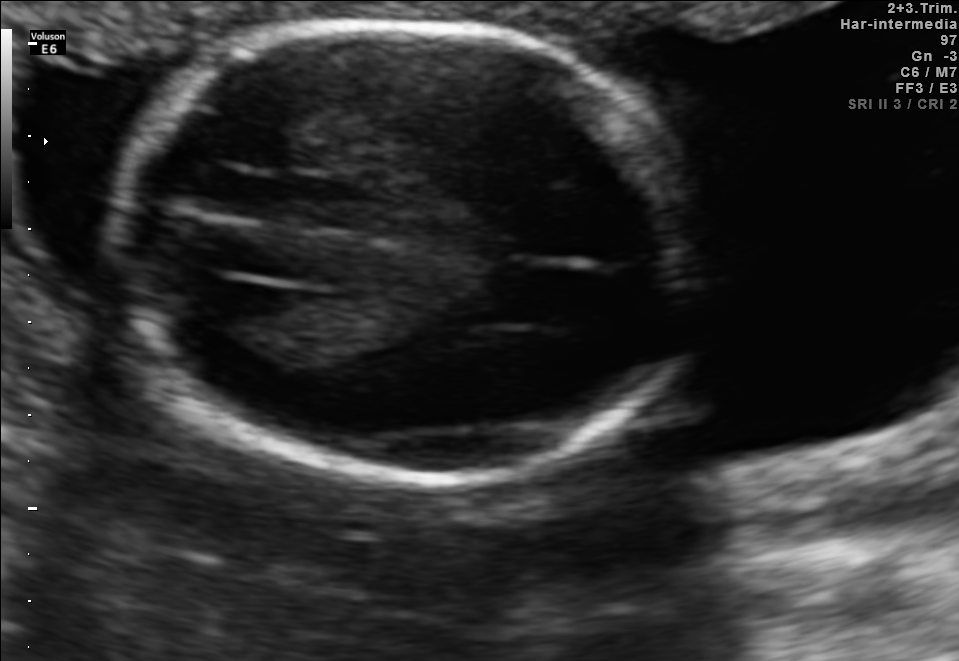
Fetal brain, trans-thalamic plane. Where is the fetal head?

Head bounding box: [113,22,696,483]